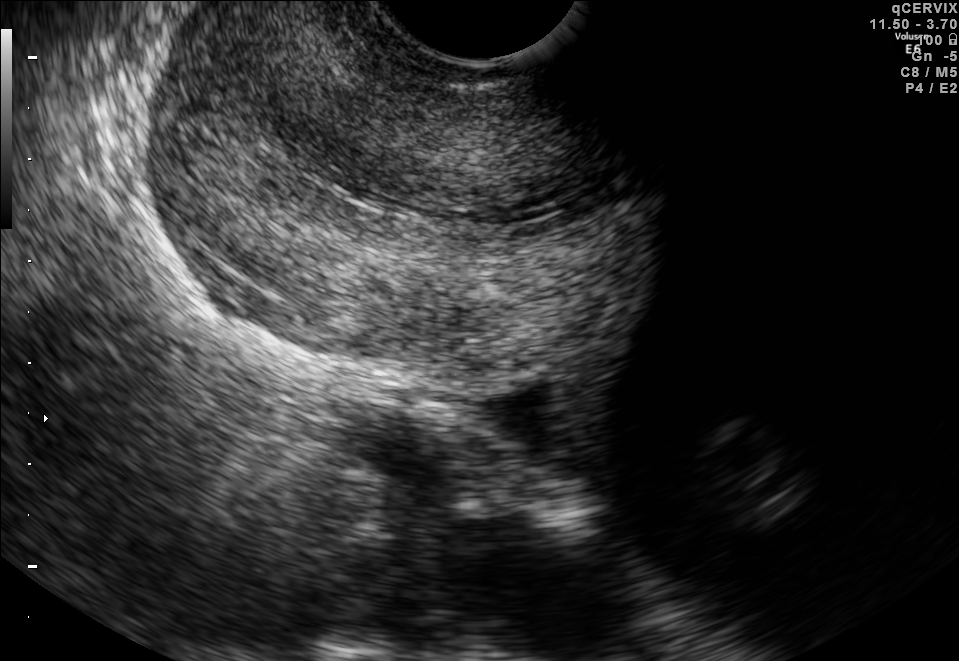
Identify the standard plane in this ultrasound image: fetal abdomen, fetal brain, fetal femur, fetal thorax, maternal cervix, or other. If it's fetal brain and one of the three standard brain planes (trans-thalamic, trans-cerebellum, trans-ventricular), name which.

Maternal cervix